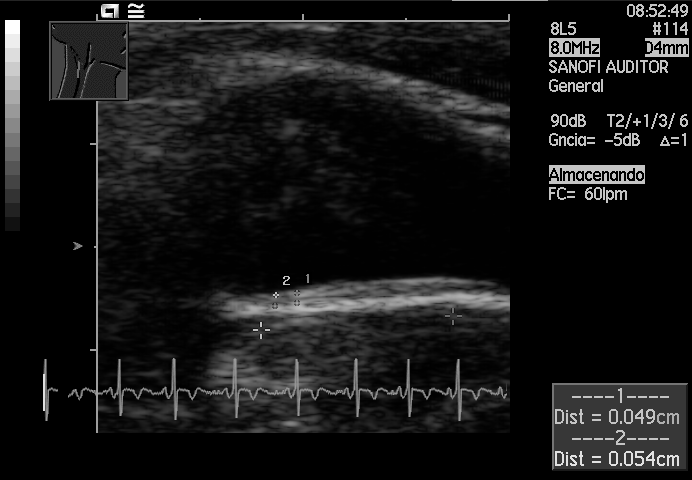
Identify the standard plane in this ultrasound image: fetal abdomen, fetal brain, fetal femur, fetal thorax, maternal cervix, or other. If it's fetal brain and one of the three standard brain planes (trans-thalamic, trans-cerebellum, trans-ventricular), name which.

Other